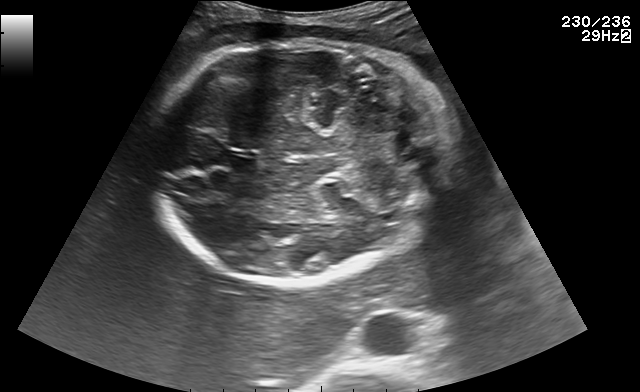
Fetal brain, trans-cerebellum plane. Locate the fetal head.

Head: [150,39,444,284]